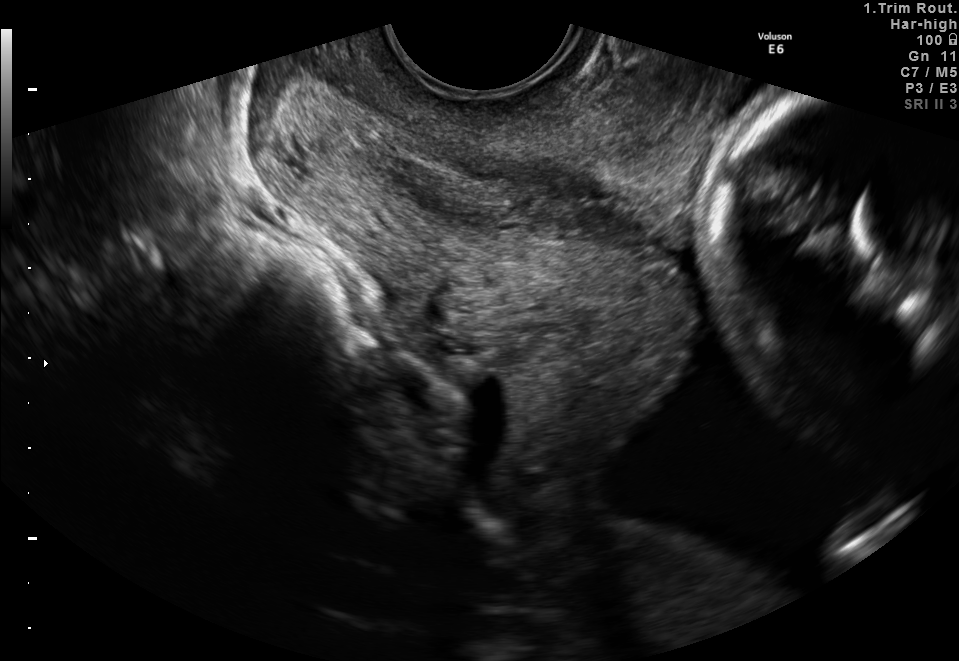
Classify this ultrasound image as one of these — fetal abdomen, fetal brain, fetal femur, fetal thorax, maternal cervix, or other. If it's fetal brain and one of the three standard brain planes (trans-thalamic, trans-cerebellum, trans-ventricular), name which.

Maternal cervix